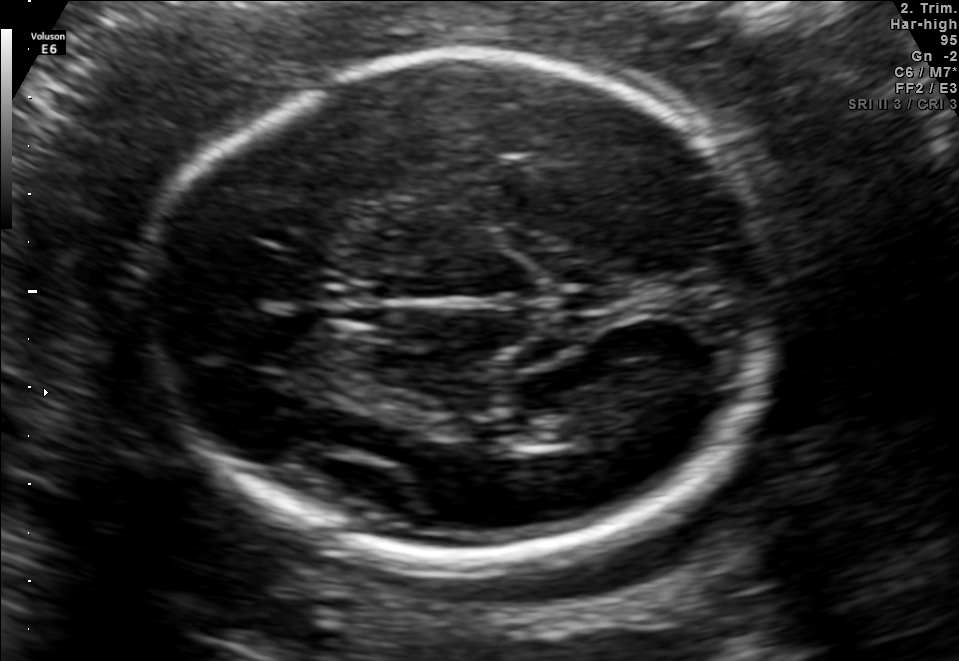
Fetal brain, trans-thalamic plane. Where is the fetal head?

Head bounding box: [145,49,768,560]